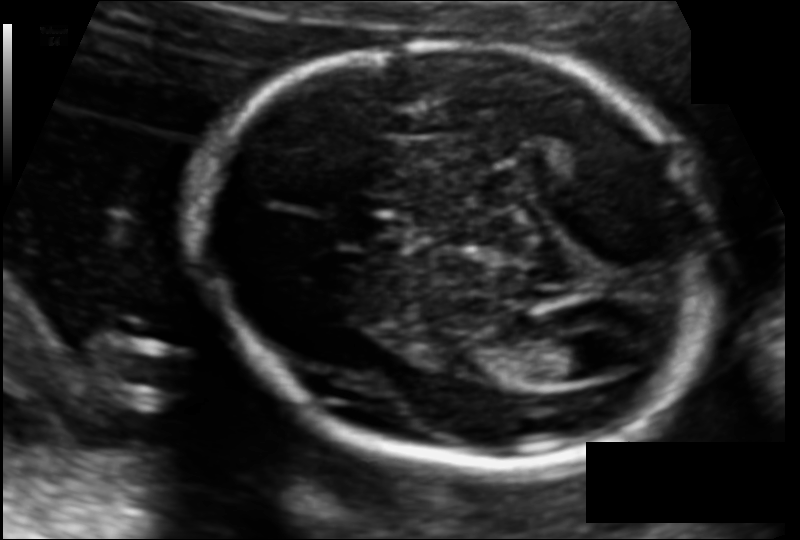
Fetal head ultrasound. Image width: 87.7 mm. Locate the fetal head.

Head: [194,42,717,458]